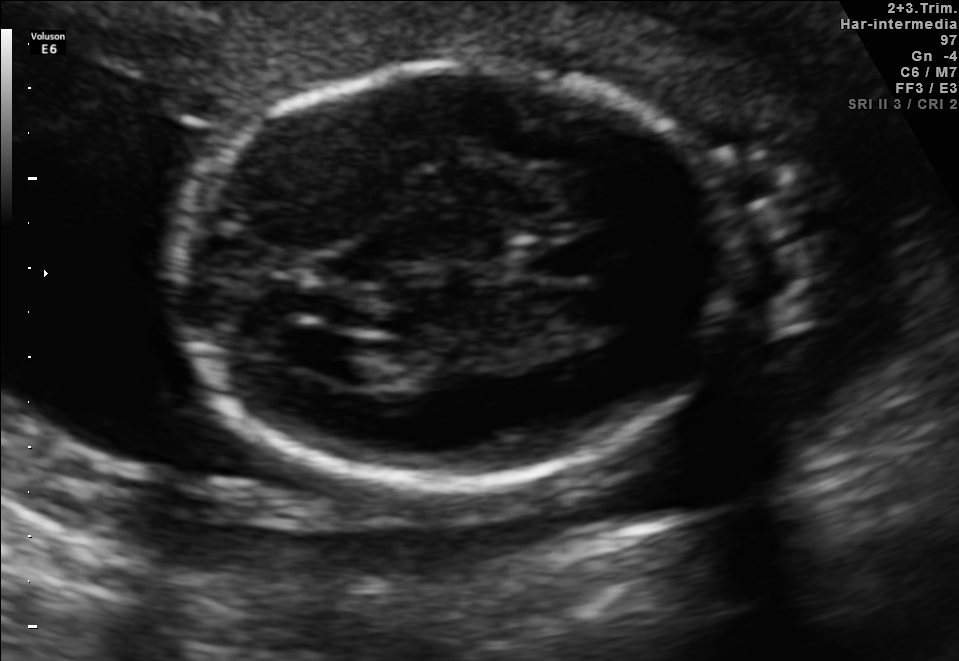
Fetal brain, trans-ventricular plane. Where is the fetal head?

Head bounding box: [158,58,759,495]